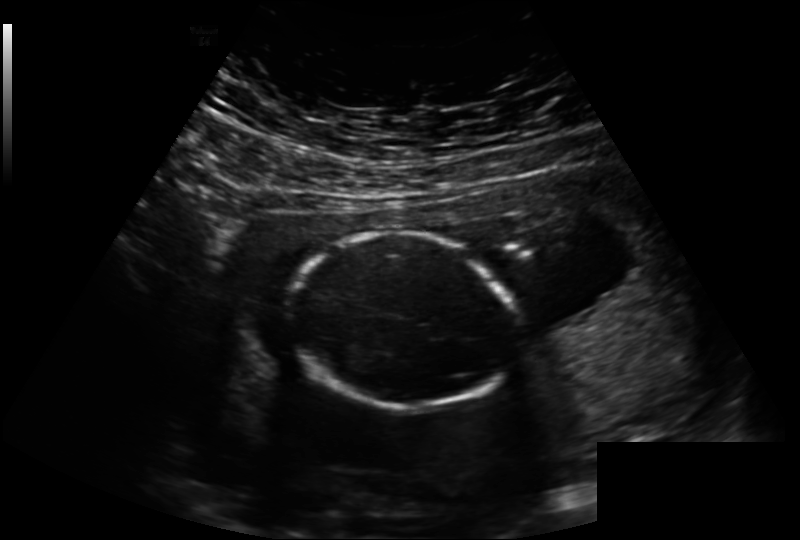
What is the fetal head circumference? Image width is 177.0 mm.

146.7 mm